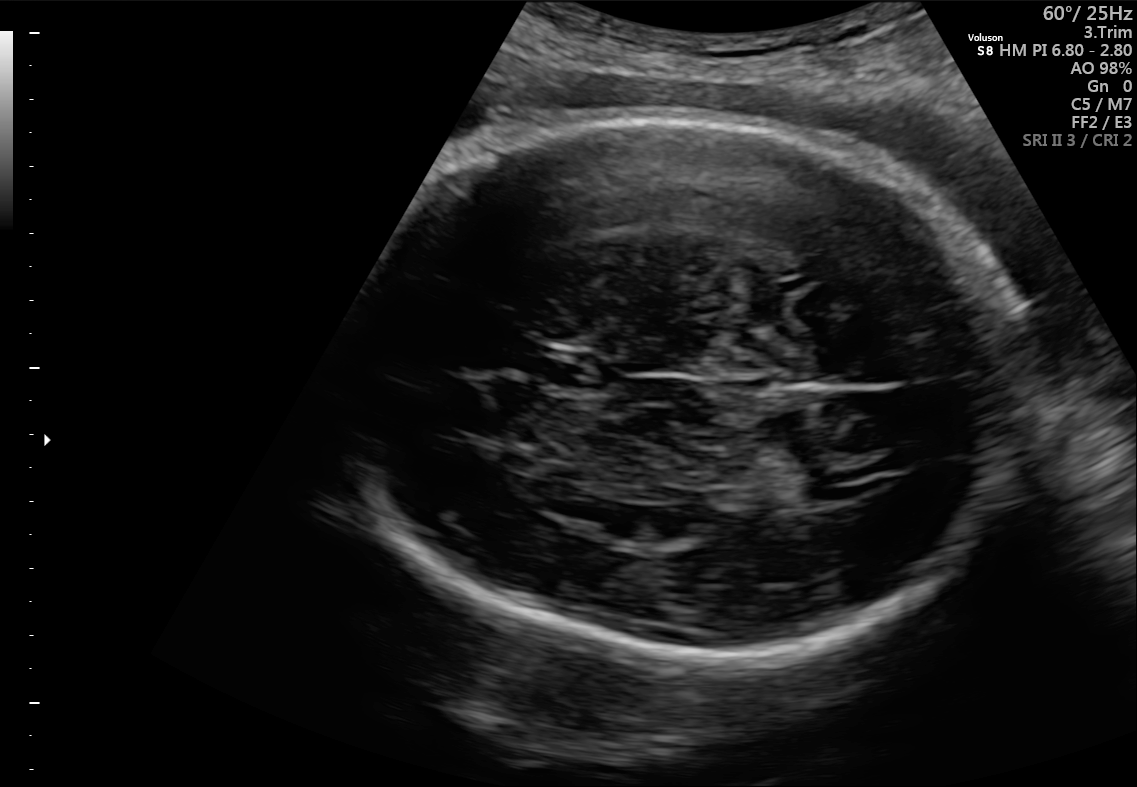
Fetal brain, trans-thalamic plane. Locate the fetal head and, if visible, the cavum septum pellucidum (CSP) and lateral ventricle (LV). Give bounding boxes as [x1,y1,x2,y2].

Head: [340,117,1029,663]
CSP: [544,348,612,393]